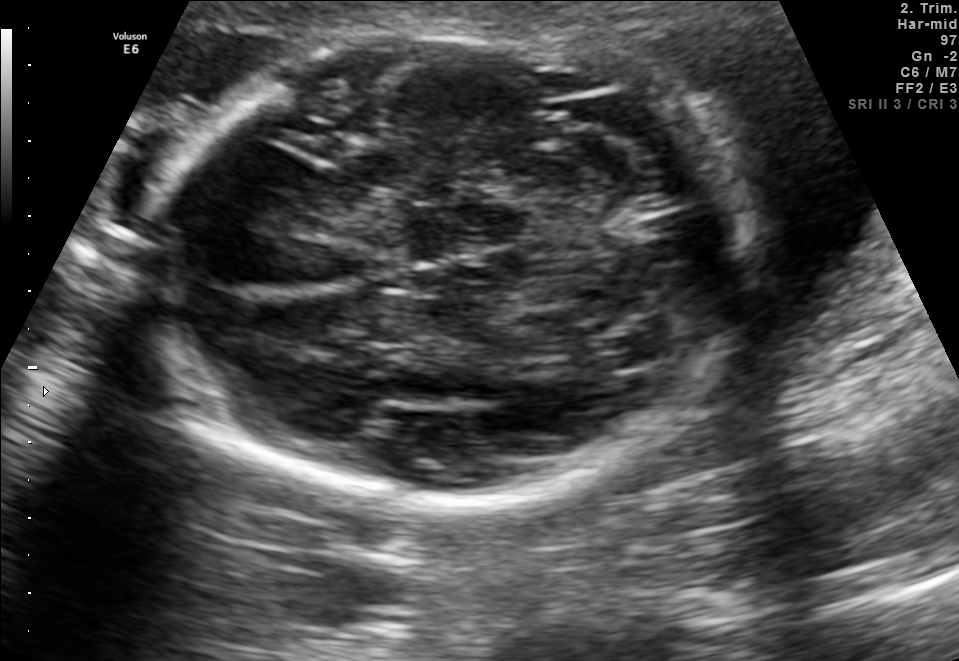
Fetal brain, trans-thalamic plane. Where is the fetal head?

Head bounding box: [140,31,753,496]